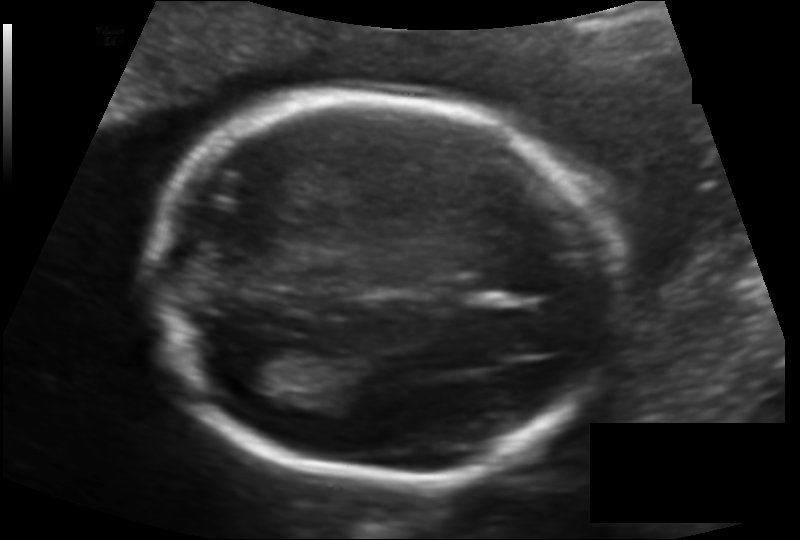
Estimate the fetal head circumference from this 2D ultrasound.

Head circumference: 174.3 mm (image width 102.7 mm).